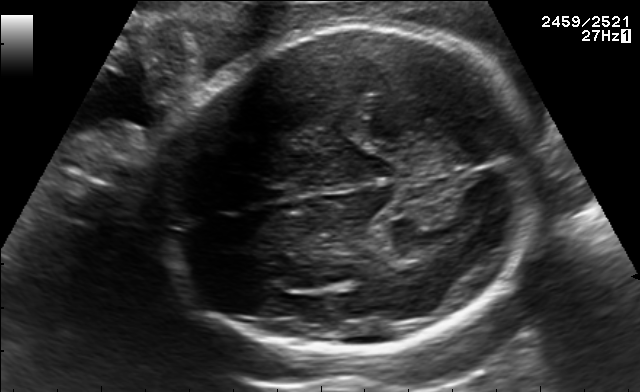
Fetal brain, trans-thalamic plane. Locate the fetal head and, if visible, the cavum septum pellucidum (CSP) and lateral ventricle (LV). Give bounding boxes as [x1,y1,x2,y2].

Head: [163,23,536,355]